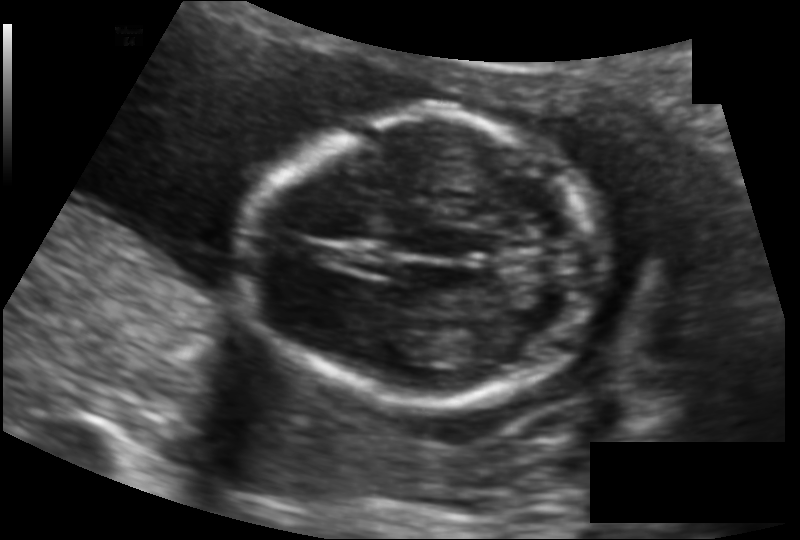
Fetal head ultrasound. Image width: 97.8 mm. Where is the fetal head?

Head bounding box: [243,114,601,401]